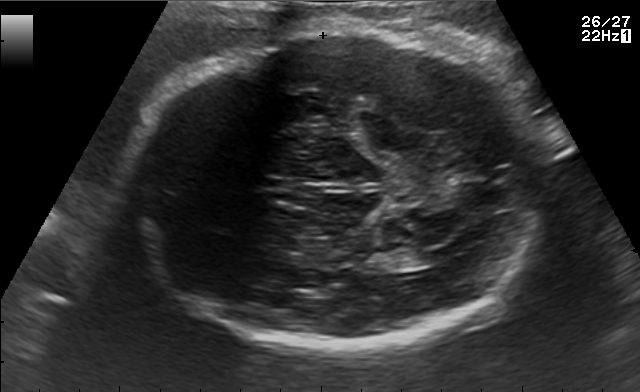
Classify this ultrasound image as one of these — fetal abdomen, fetal brain, fetal femur, fetal thorax, maternal cervix, or other. If it's fetal brain and one of the three standard brain planes (trans-thalamic, trans-cerebellum, trans-ventricular), name which.

Fetal brain (trans-ventricular plane)